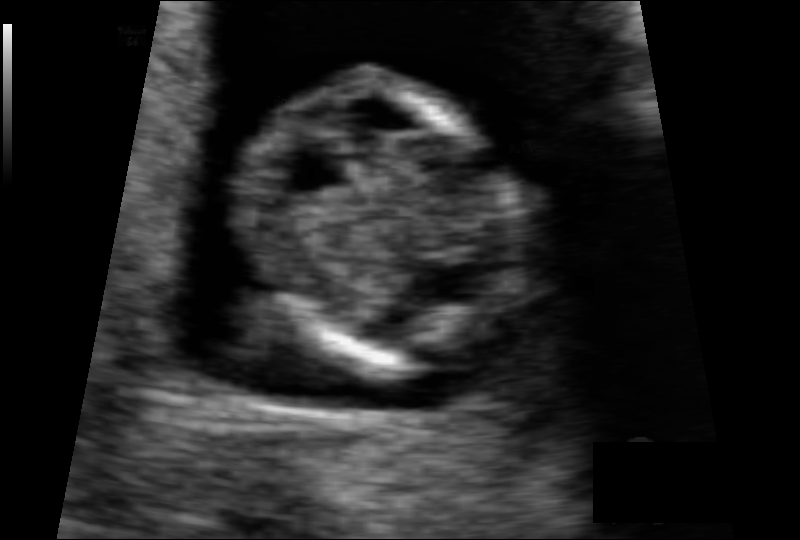
Fetal head ultrasound. Image width: 59.9 mm. Locate the fetal head.

Head: [237,78,533,373]